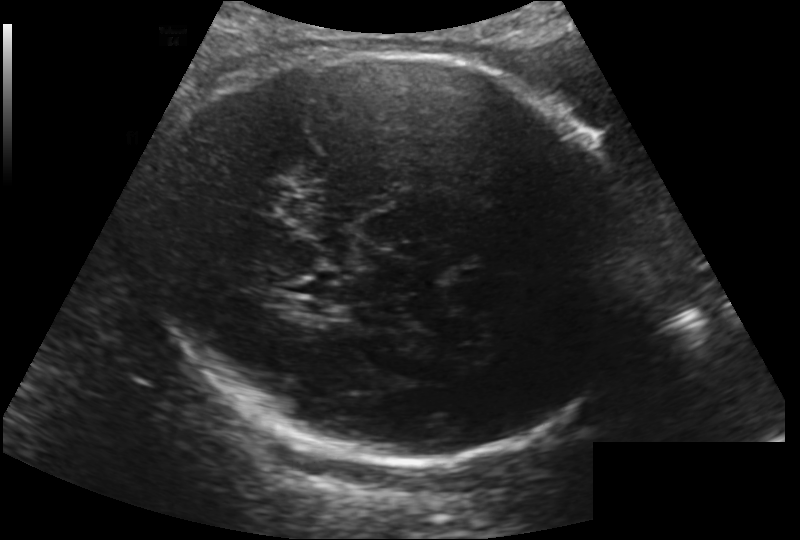
Measure the fetal head circumference shown in this ultrasound image. Image width: 160.1 mm.

Head circumference: 284.9 mm.